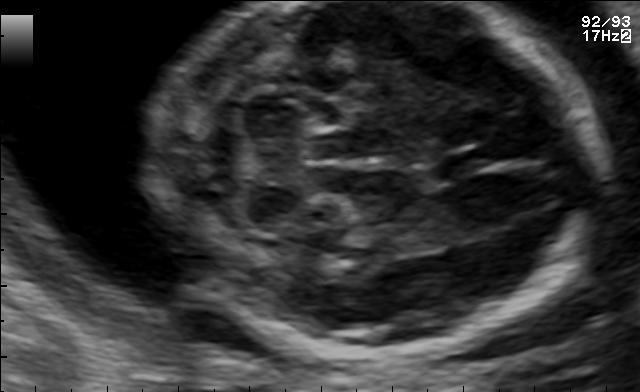
Fetal brain, trans-cerebellum plane. Where is the fetal head?

Head bounding box: [153,2,601,355]